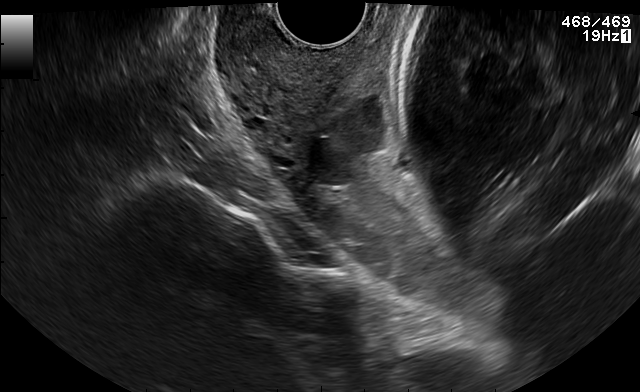
Which standard ultrasound plane is shown: fetal abdomen, fetal brain, fetal femur, fetal thorax, maternal cervix, or other? If it's fetal brain and one of the three standard brain planes (trans-thalamic, trans-cerebellum, trans-ventricular), name which.

Maternal cervix